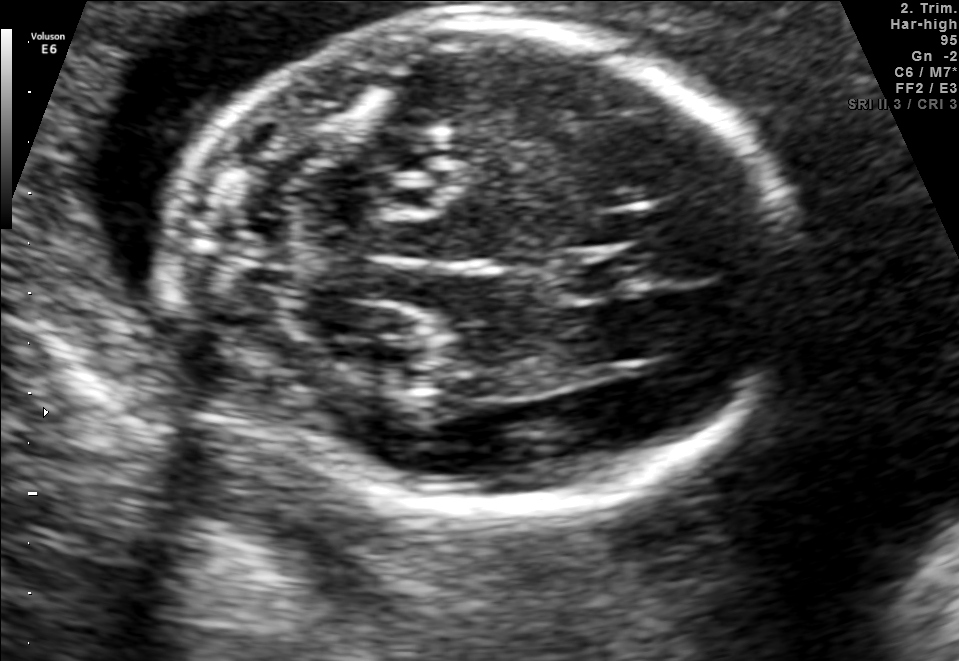
Fetal brain, trans-cerebellum plane. Locate the fetal head.

Head: [178,18,785,511]